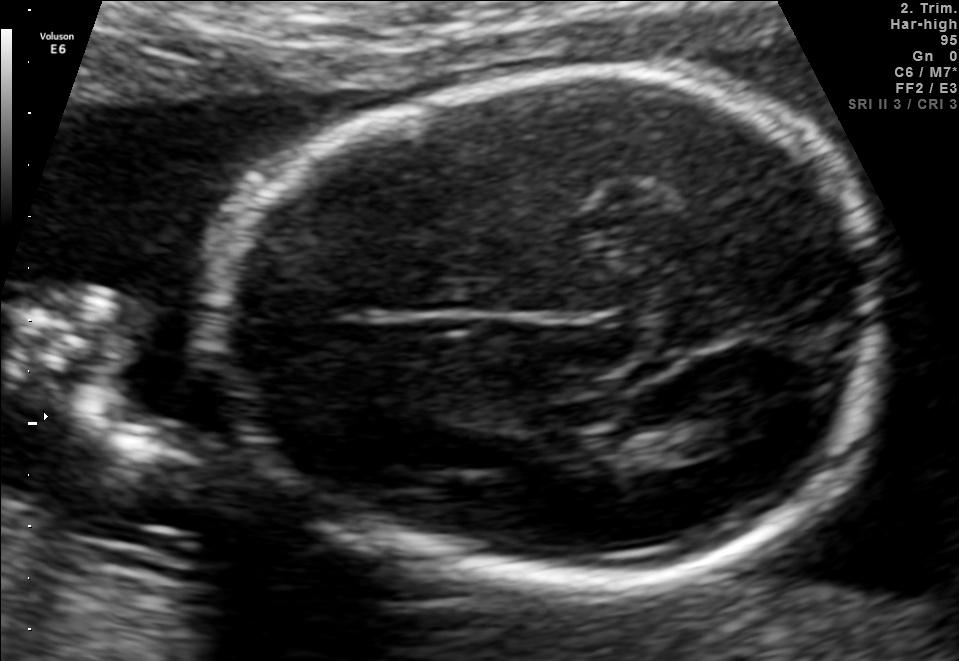
Which standard ultrasound plane is shown: fetal abdomen, fetal brain, fetal femur, fetal thorax, maternal cervix, or other? If it's fetal brain and one of the three standard brain planes (trans-thalamic, trans-cerebellum, trans-ventricular), name which.

Fetal brain (trans-thalamic plane)